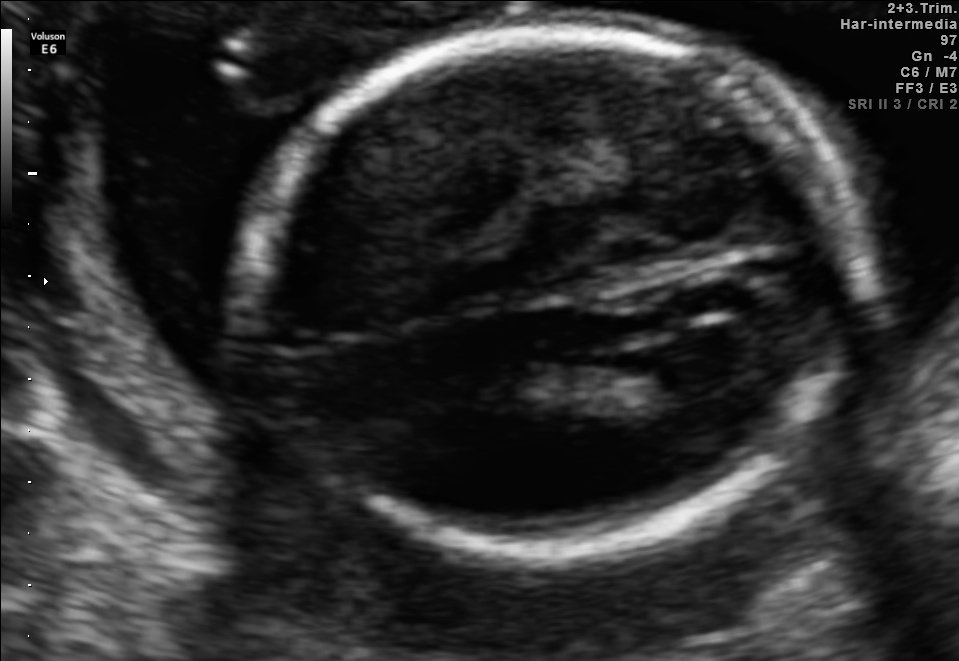
In this fetal brain, trans-ventricular plane, give bounding boxes for the head outline, cavum septum pellucidum (CSP), and lateral ventricle (LV), where visible.

Head: [222,20,869,563]